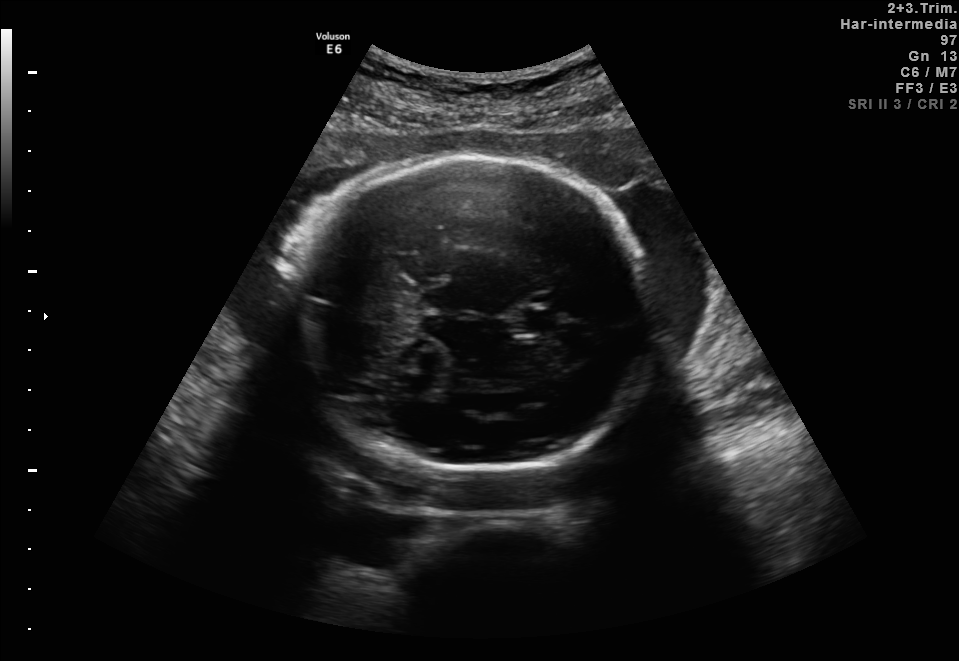
Fetal brain, trans-thalamic plane. Where is the fetal head?

Head bounding box: [293,155,658,468]